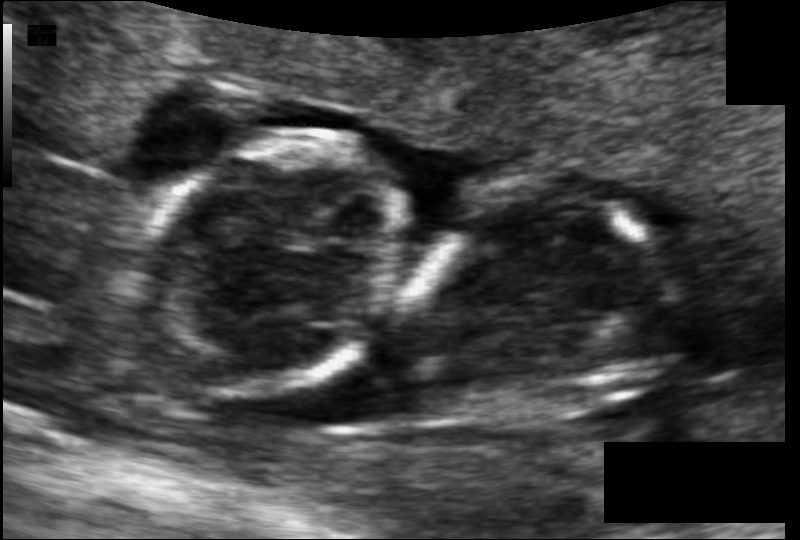
In this fetal head ultrasound, give bounding boxes for the head outline, cavum septum pellucidum (CSP), and lateral ventricle (LV), where visible. Image width: 68.1 mm.

Head: [138,140,401,392]